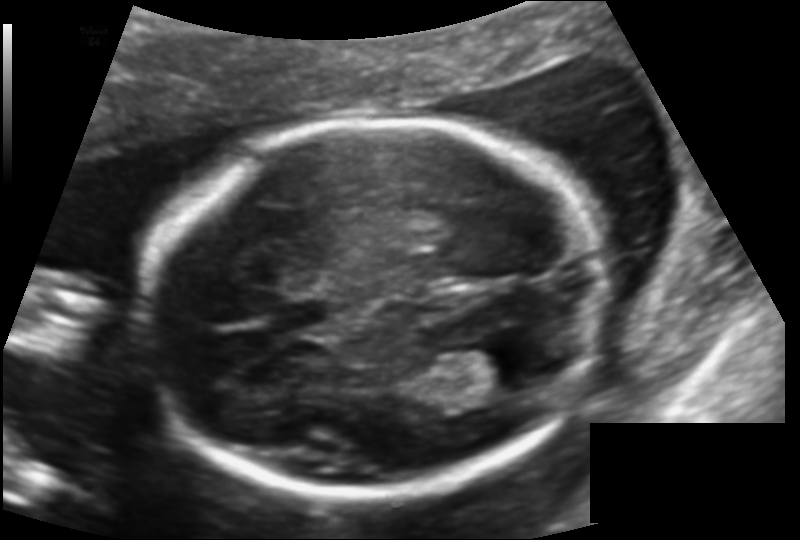
In this fetal head ultrasound, give the bounding box of the fetal head. Image width: 105.2 mm.

[147,118,603,495]